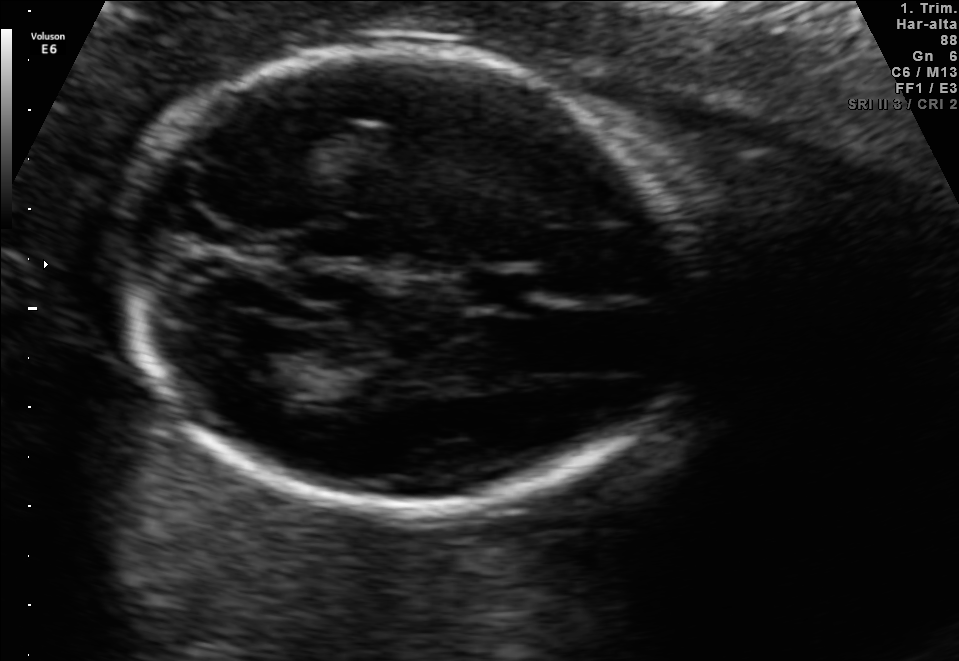
In this fetal brain, trans-thalamic plane, give the bounding box of the cavum septum pellucidum.

[464,273,531,307]